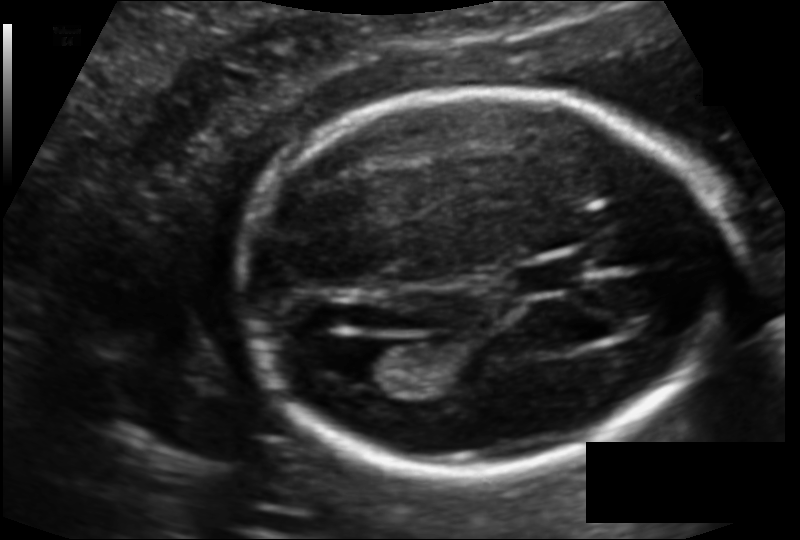
Fetal head ultrasound. Image width: 96.9 mm. Locate the fetal head and, if visible, the cavum septum pellucidum (CSP) and lateral ventricle (LV). Give bounding boxes as [x1,y1,x2,y2].

Head: [237,89,722,475]
CSP: [511,249,591,301]
Lateral ventricle: [334,339,411,387]